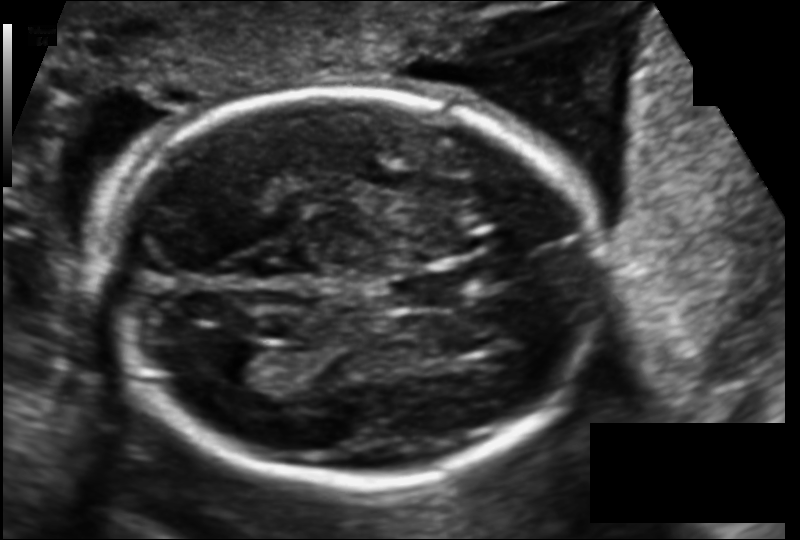
In this fetal head ultrasound, give the bounding box of the lateral ventricle. Image width: 104.3 mm.

[208,339,276,390]